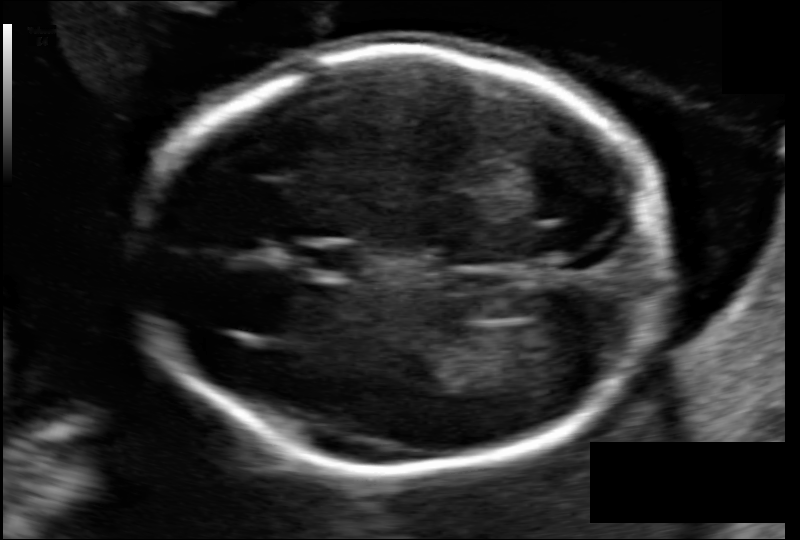
Fetal head ultrasound. Image width: 82.2 mm. Locate the fetal head and, if visible, the cavum septum pellucidum (CSP) and lateral ventricle (LV). Give bounding boxes as [x1,y1,x2,y2].

Head: [144,48,666,472]
CSP: [296,246,354,272]